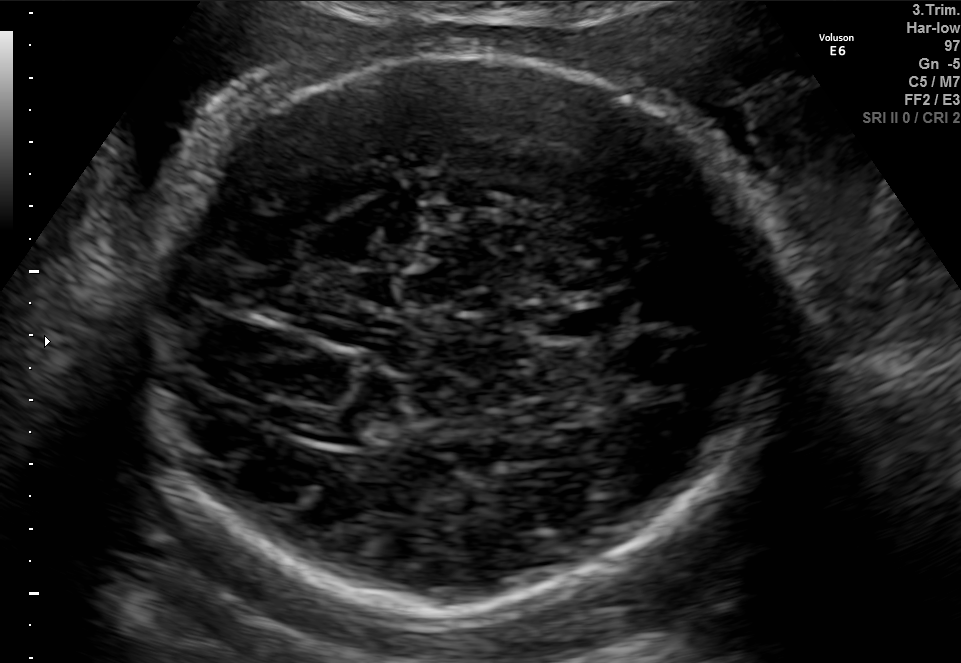
In this fetal brain, trans-thalamic plane, give the bounding box of the cavum septum pellucidum.

[544,305,611,342]